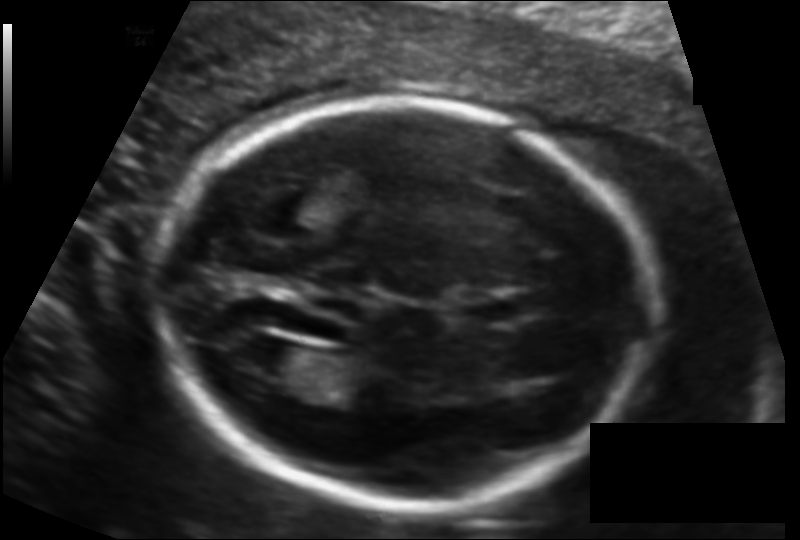
Fetal head ultrasound. Image width: 98.9 mm. Where is the fetal head?

Head bounding box: [158,98,649,507]